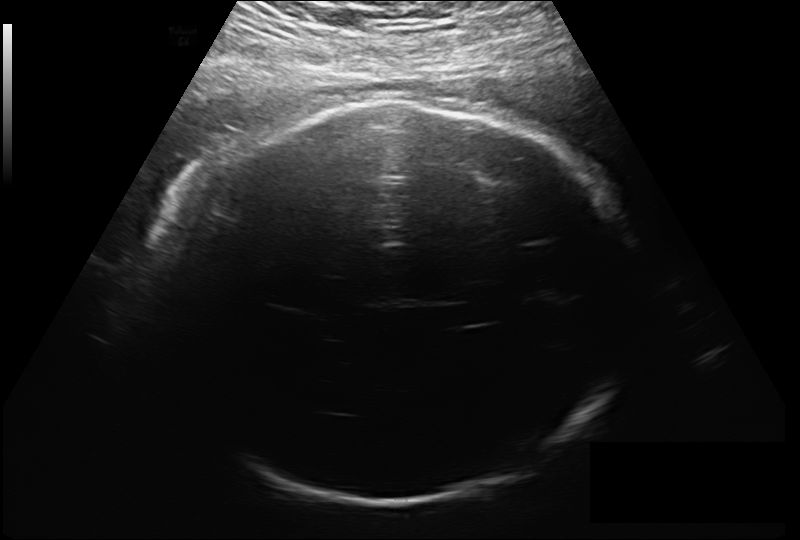
Fetal head ultrasound. Image width: 170.5 mm. Locate the fetal head.

Head: [164,100,629,506]